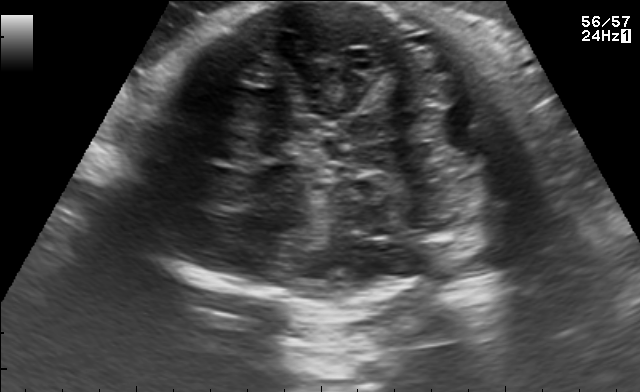
Fetal brain, trans-cerebellum plane. Locate the fetal head and, if visible, the cavum septum pellucidum (CSP) and lateral ventricle (LV). Give bounding boxes as [x1,y1,x2,y2].

Head: [116,2,561,304]